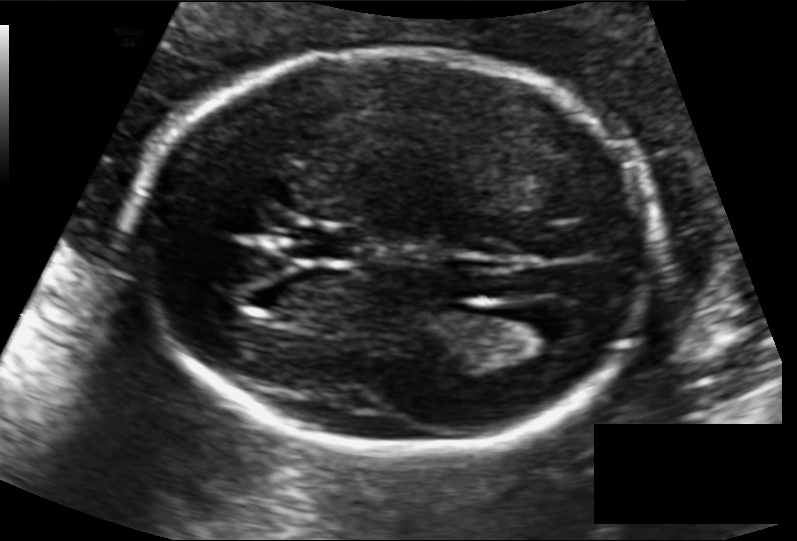
From this fetal ultrasound, estimate the head circumference (image width 94.0 mm).

Head circumference: 175.9 mm.